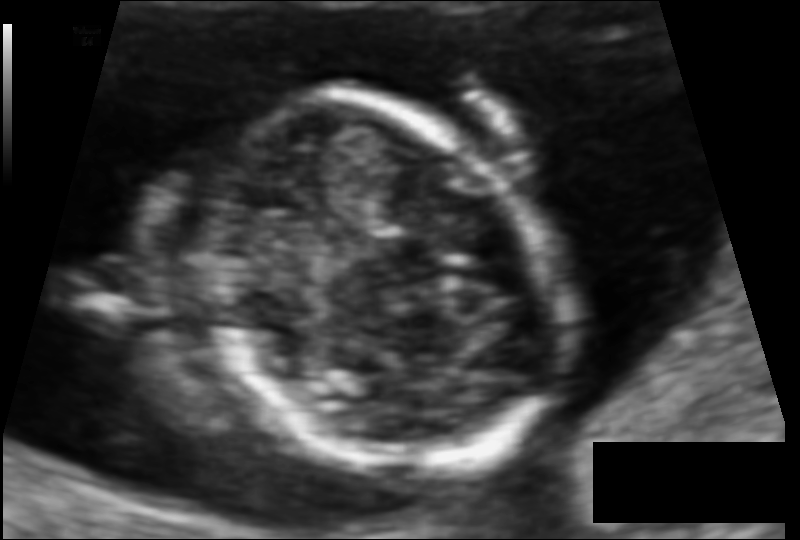
In this fetal head ultrasound, give bounding boxes for the head outline, cavum septum pellucidum (CSP), and lateral ventricle (LV), where visible. Image width: 68.0 mm.

Head: [193,99,567,471]